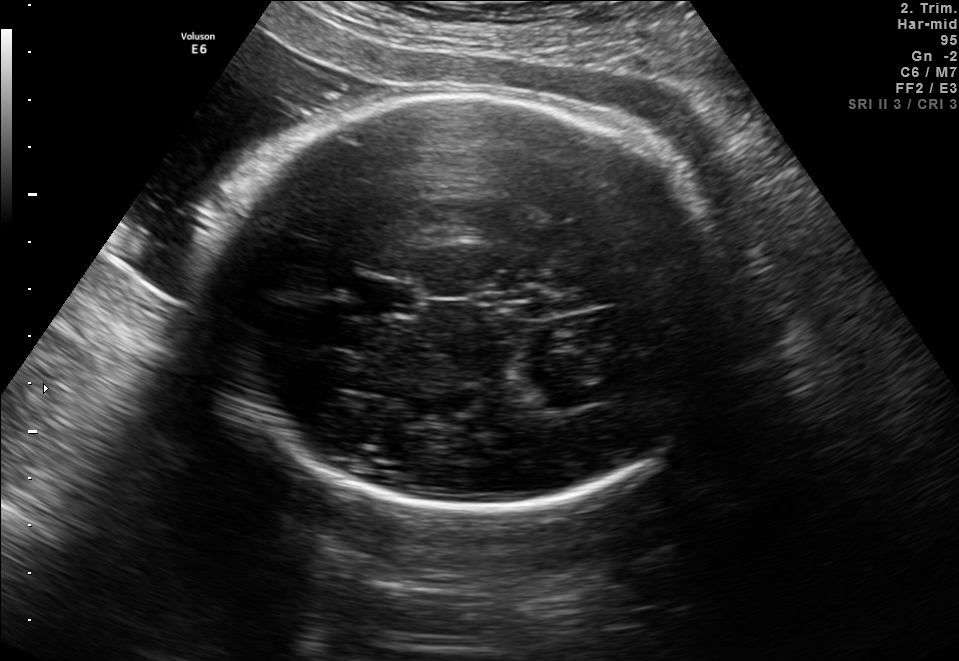
Fetal brain, trans-thalamic plane. Locate the fetal head.

Head: [214,96,741,509]